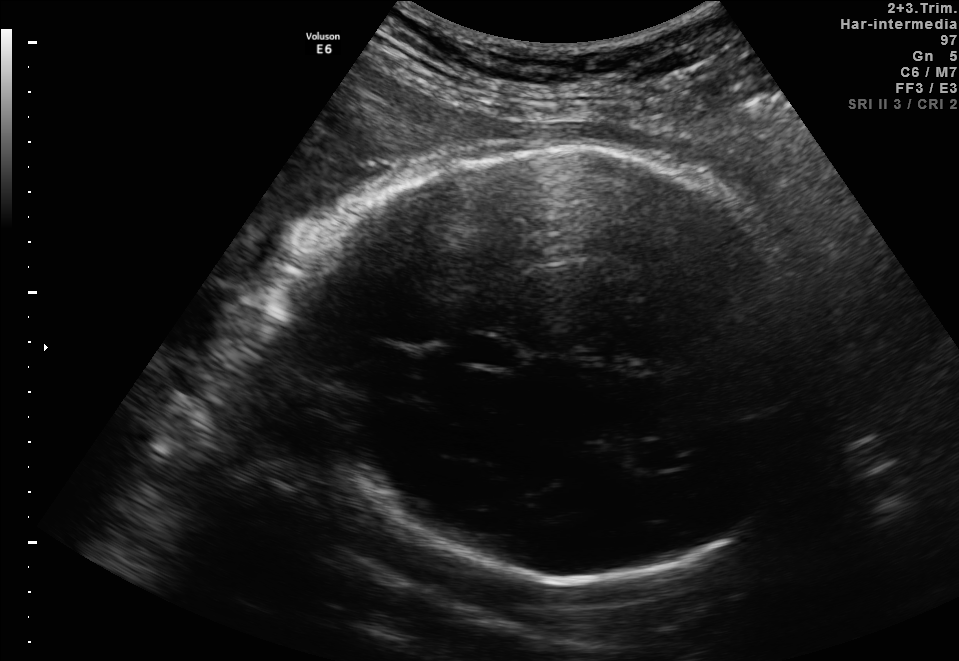
Fetal brain, trans-thalamic plane. Locate the fetal head and, if visible, the cavum septum pellucidum (CSP) and lateral ventricle (LV). Give bounding boxes as [x1,y1,x2,y2].

Head: [276,144,841,581]
CSP: [461,334,511,369]
Lateral ventricle: [633,438,685,473]